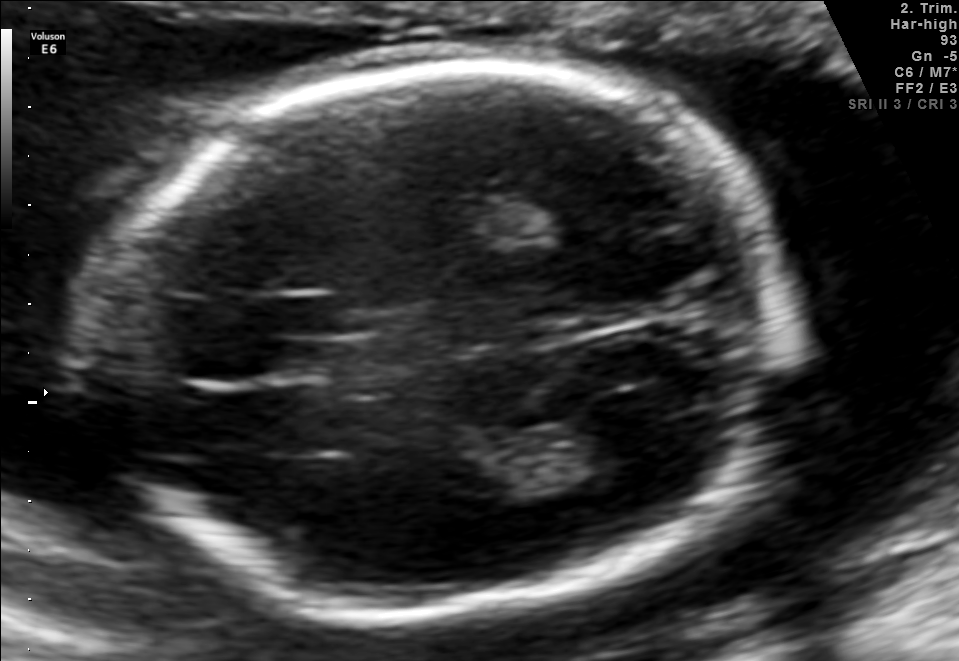
Fetal brain, trans-thalamic plane. Locate the fetal head and, if visible, the cavum septum pellucidum (CSP) and lateral ventricle (LV). Give bounding boxes as [x1,y1,x2,y2].

Head: [94,67,785,610]
CSP: [191,338,277,378]
Lateral ventricle: [538,394,673,493]